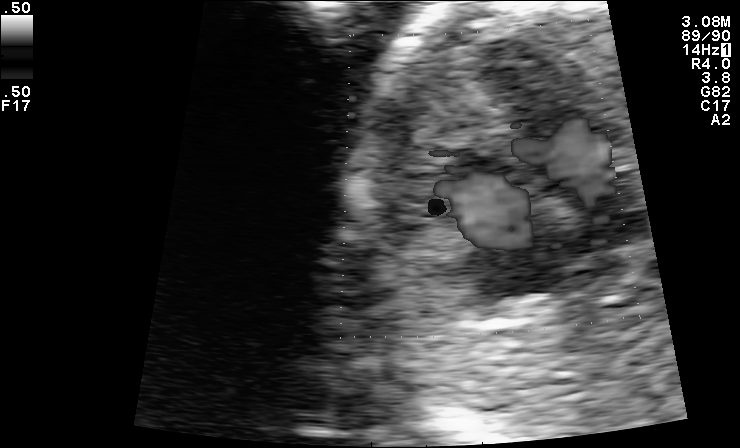
This is a 2D ultrasound frame. Does it show fetal abdomen, fetal brain, fetal femur, fetal thorax, maternal cervix, or other? If it's fetal brain and one of the three standard brain planes (trans-thalamic, trans-cerebellum, trans-ventricular), name which.

Other